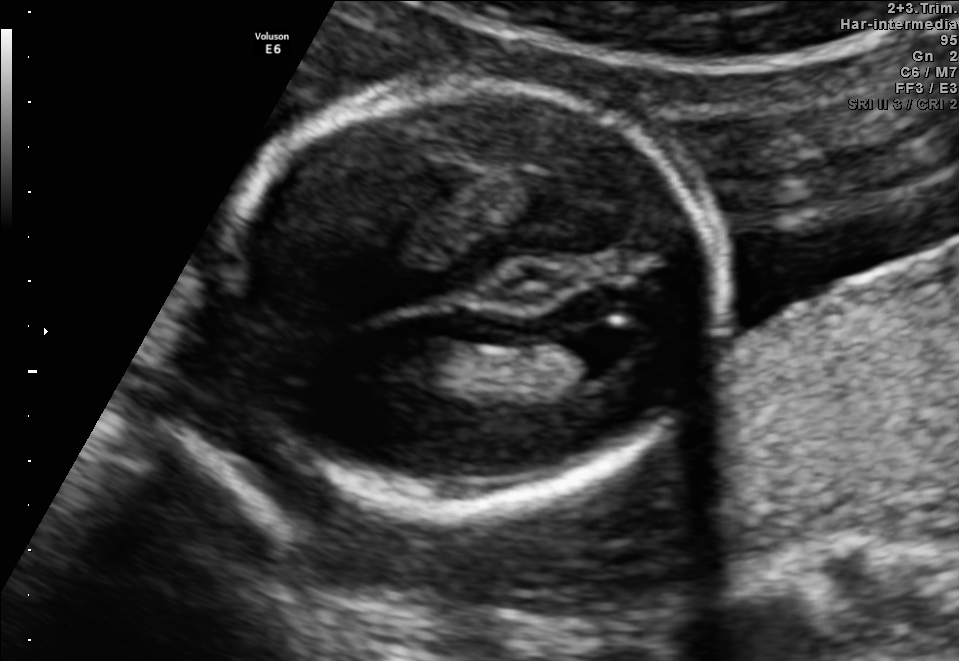
Fetal brain, trans-ventricular plane. Locate the fetal head.

Head: [208,72,735,521]